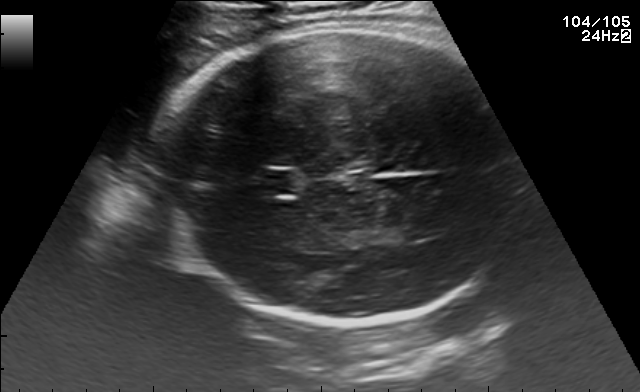
In this fetal brain, trans-thalamic plane, give the bounding box of the cavum septum pellucidum.

[254,169,295,195]